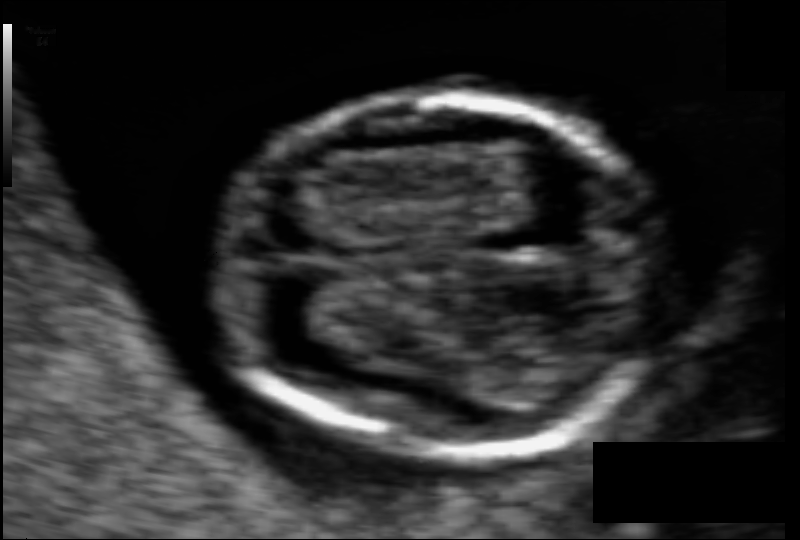
In this fetal head ultrasound, give bounding boxes for the head outline, cavum septum pellucidum (CSP), and lateral ventricle (LV), where visible. Image width: 44.9 mm.

Head: [214,98,671,450]